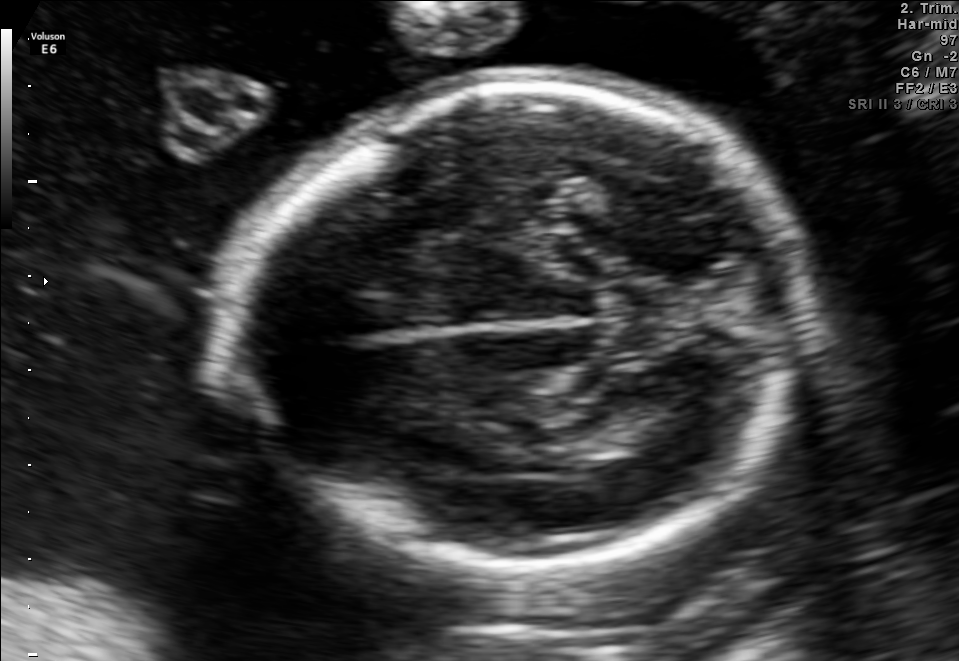
Fetal brain, trans-thalamic plane. Locate the fetal head.

Head: [239,81,816,570]